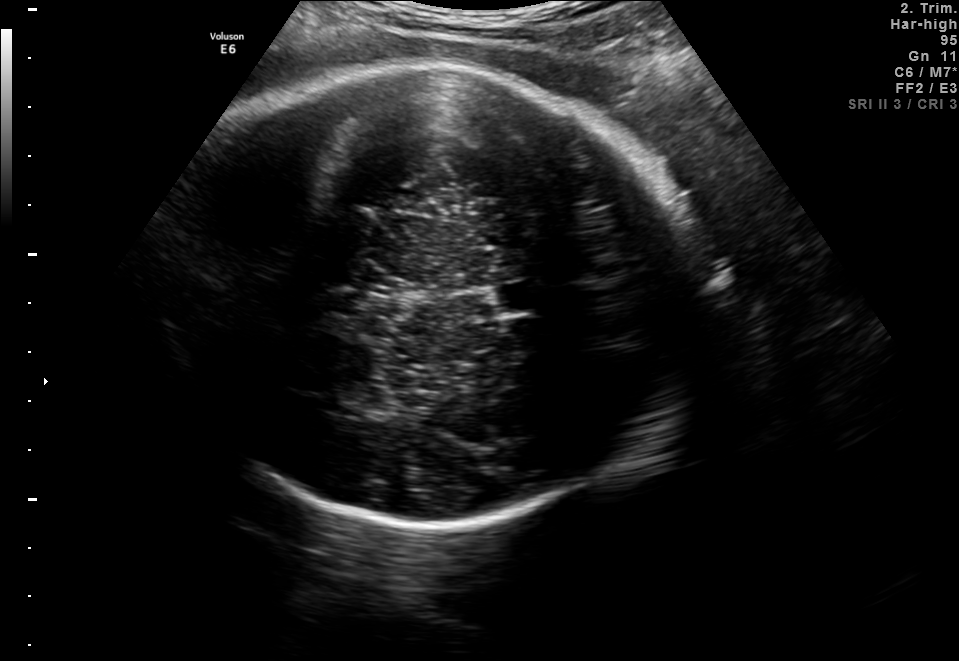
Classify this ultrasound image as one of these — fetal abdomen, fetal brain, fetal femur, fetal thorax, maternal cervix, or other. If it's fetal brain and one of the three standard brain planes (trans-thalamic, trans-cerebellum, trans-ventricular), name which.

Fetal brain (trans-thalamic plane)